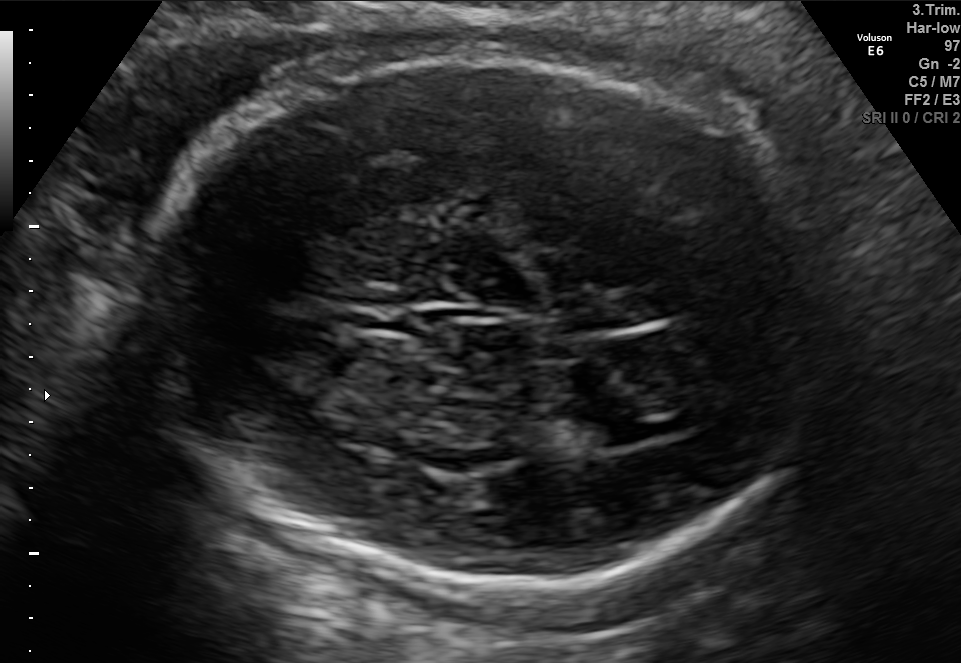
Fetal brain, trans-ventricular plane. Locate the cavum septum pellucidum.

CSP: [342,295,421,337]